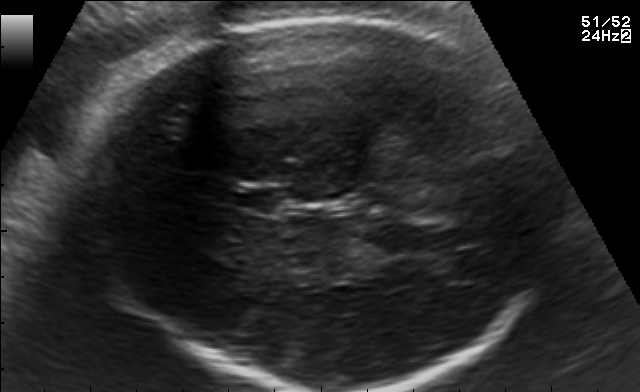
Fetal brain, trans-thalamic plane. Give [x1,y1,x2,y2] bounding boxes for each visible structure among: fetal head, CSP, LV.

Head: [86,13,553,390]
CSP: [227,185,281,216]